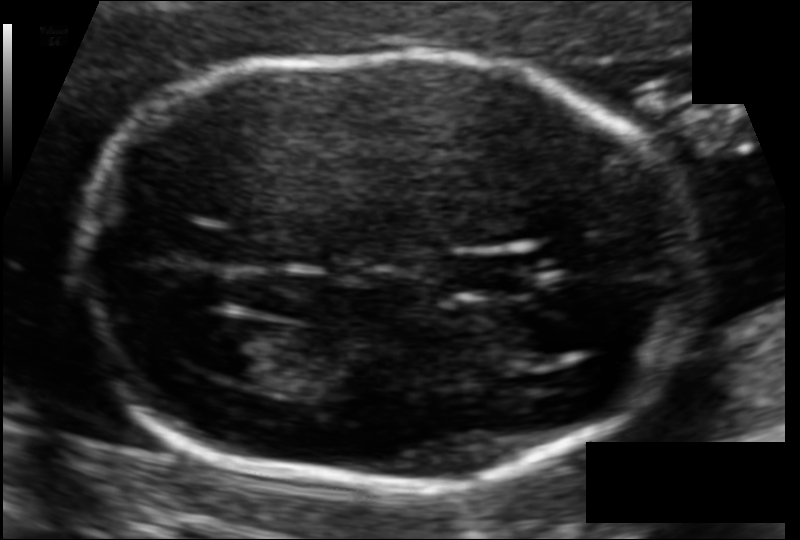
From this fetal ultrasound, estimate the head circumference (image width 73.9 mm).

Head circumference: 159.9 mm.